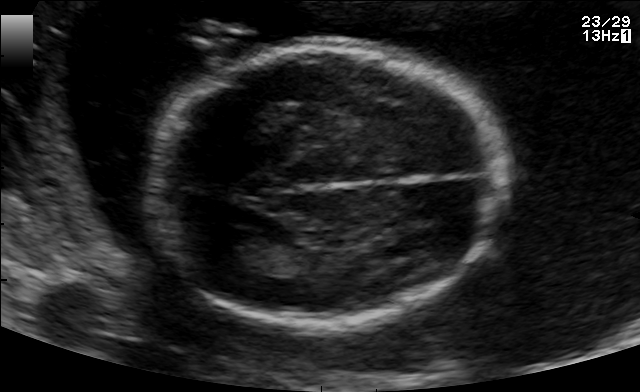
Fetal brain, trans-thalamic plane. Locate the fetal head.

Head: [149,44,509,326]